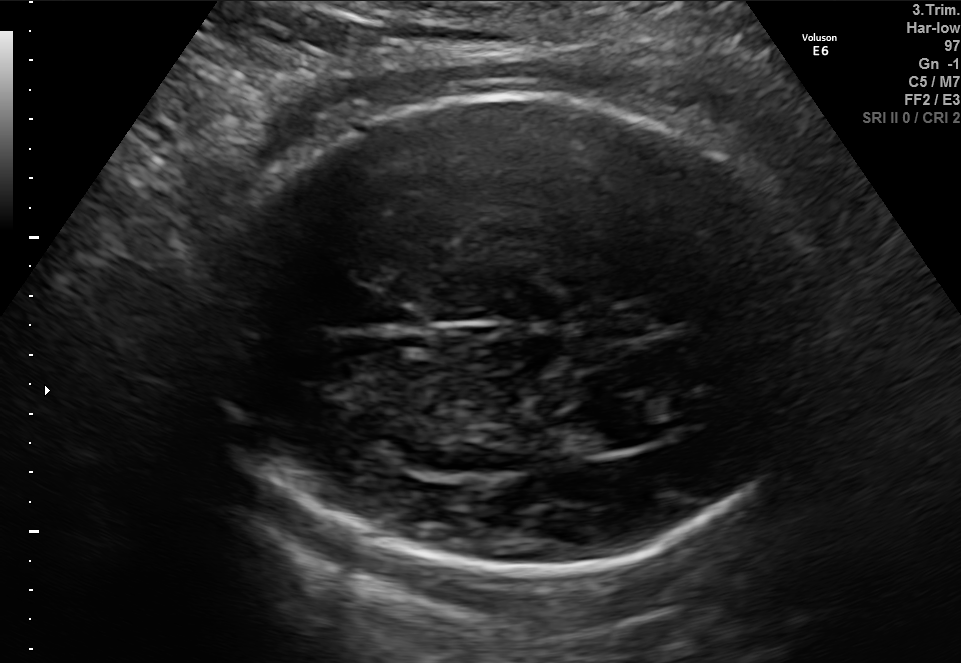
In this fetal brain, trans-thalamic plane, give bounding boxes for the head outline, cavum septum pellucidum (CSP), and lateral ventricle (LV), where visible.

Head: [203,95,832,576]
Lateral ventricle: [551,404,637,462]